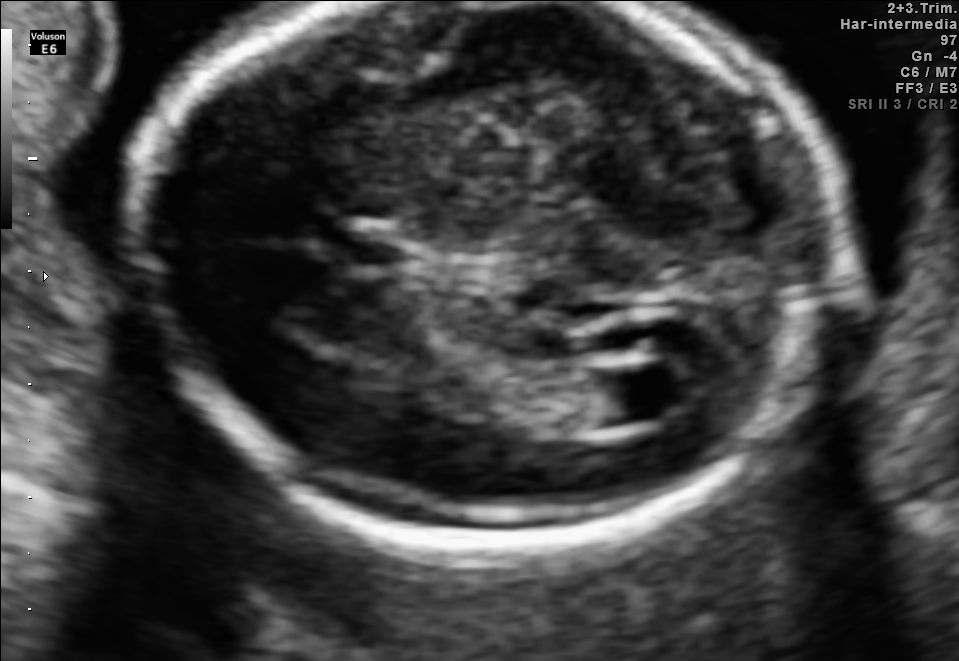
Classify this ultrasound image as one of these — fetal abdomen, fetal brain, fetal femur, fetal thorax, maternal cervix, or other. If it's fetal brain and one of the three standard brain planes (trans-thalamic, trans-cerebellum, trans-ventricular), name which.

Fetal brain (trans-ventricular plane)